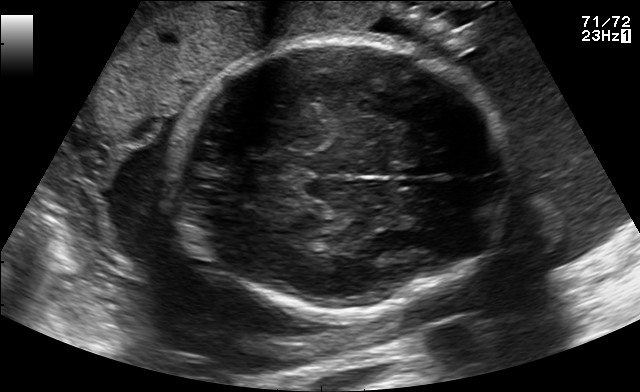
In this fetal brain, trans-thalamic plane, give the bounding box of the fetal head.

[174,41,509,313]